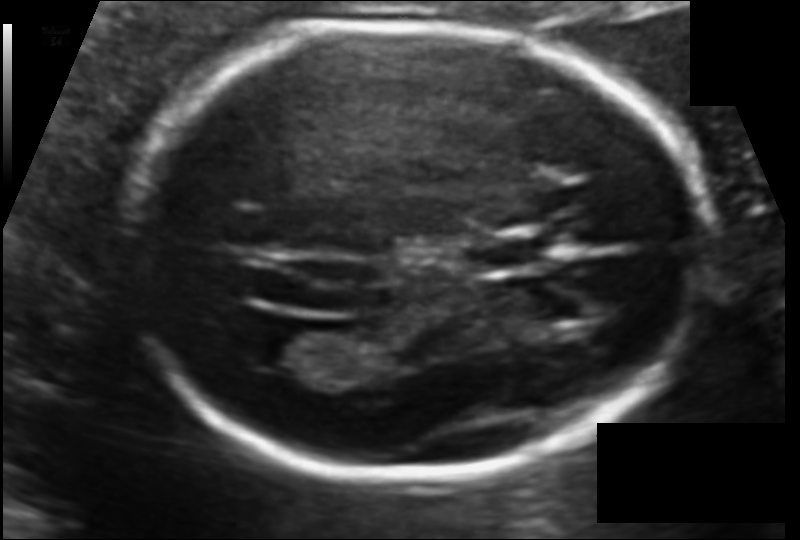
Fetal head ultrasound. Image width: 85.6 mm. Locate the cavum septum pellucidum.

CSP: [468,224,552,279]